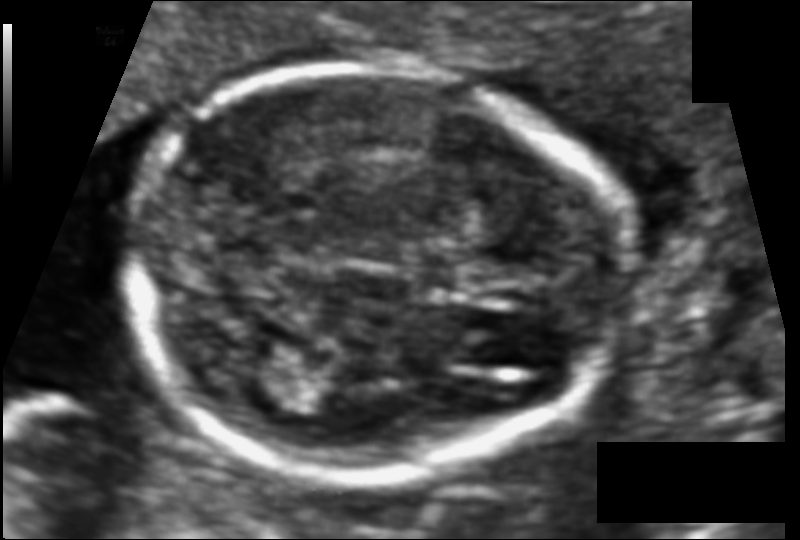
What is the fetal head circumference? Image width is 65.0 mm.

122.0 mm